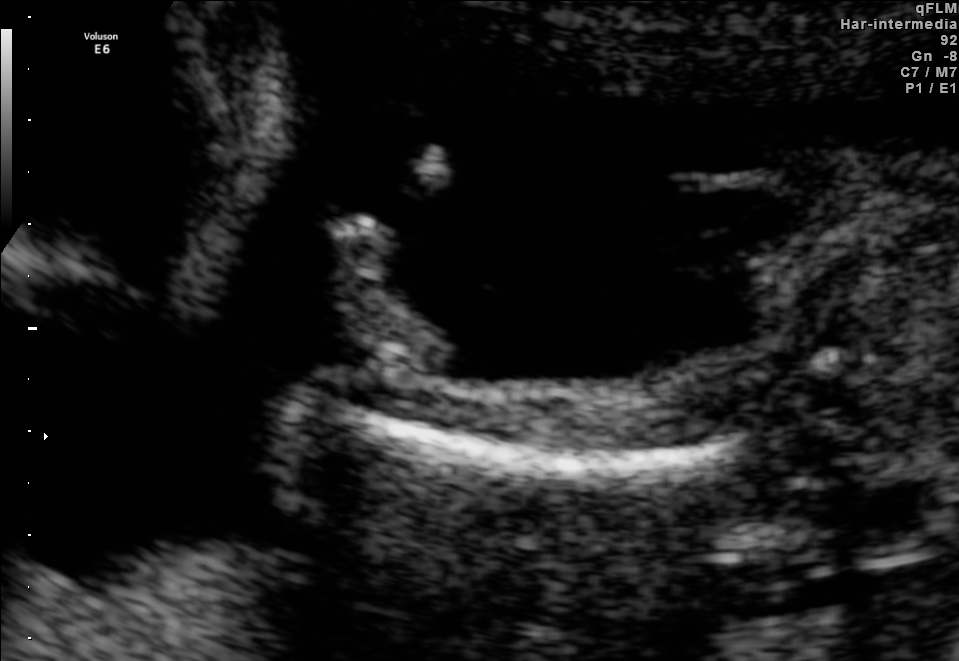
This is a 2D ultrasound frame. Does it show fetal abdomen, fetal brain, fetal femur, fetal thorax, maternal cervix, or other? If it's fetal brain and one of the three standard brain planes (trans-thalamic, trans-cerebellum, trans-ventricular), name which.

Fetal femur